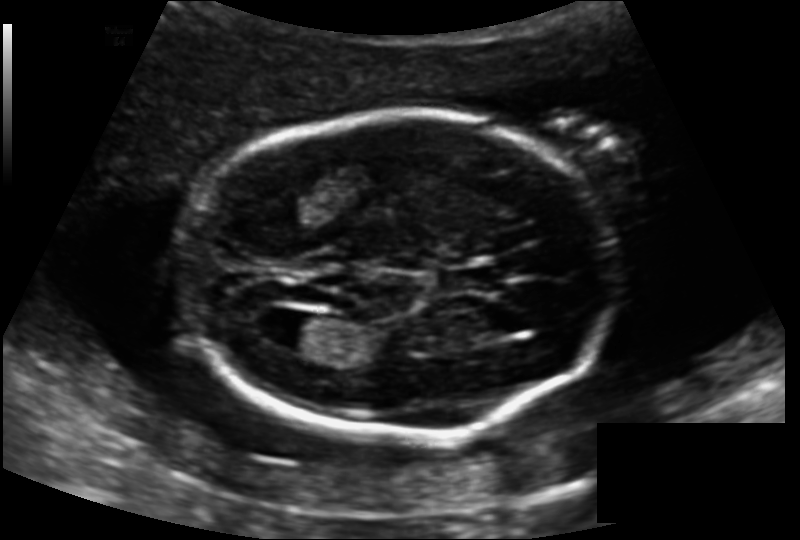
Estimate the fetal head circumference from this 2D ultrasound.

Head circumference: 173.2 mm (image width 111.5 mm).